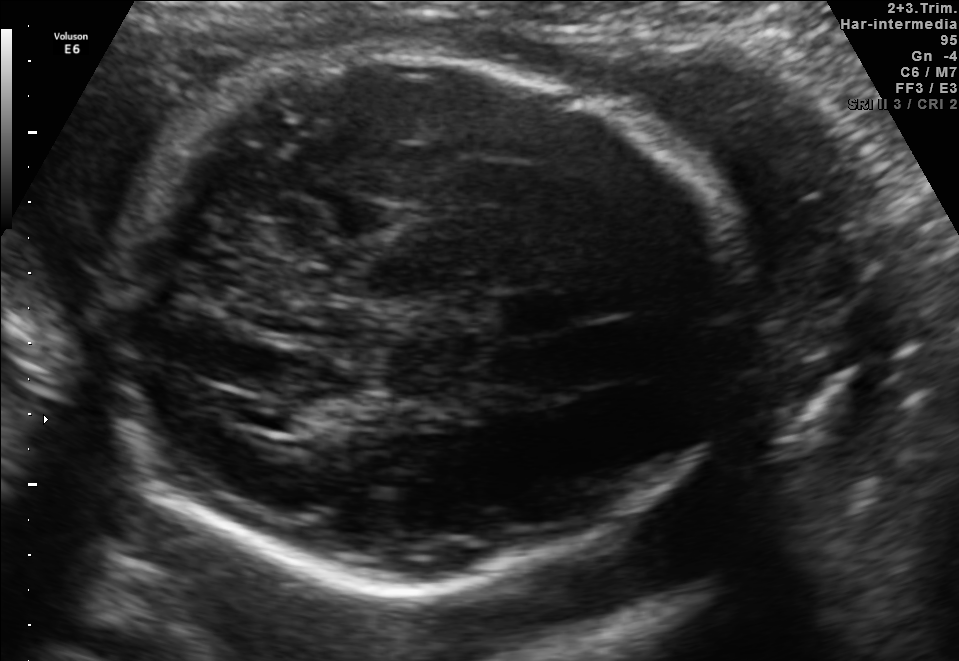
Fetal brain, trans-thalamic plane. Locate the cavum septum pellucidum.

CSP: [501,294,570,334]